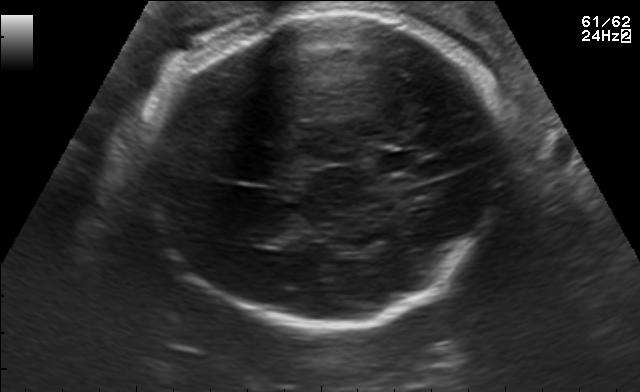
Fetal brain, trans-thalamic plane. Give [x1,y1,x2,y2] bounding boxes for each visible structure among: fetal head, CSP, LV.

Head: [131,11,506,326]
CSP: [375,148,421,174]